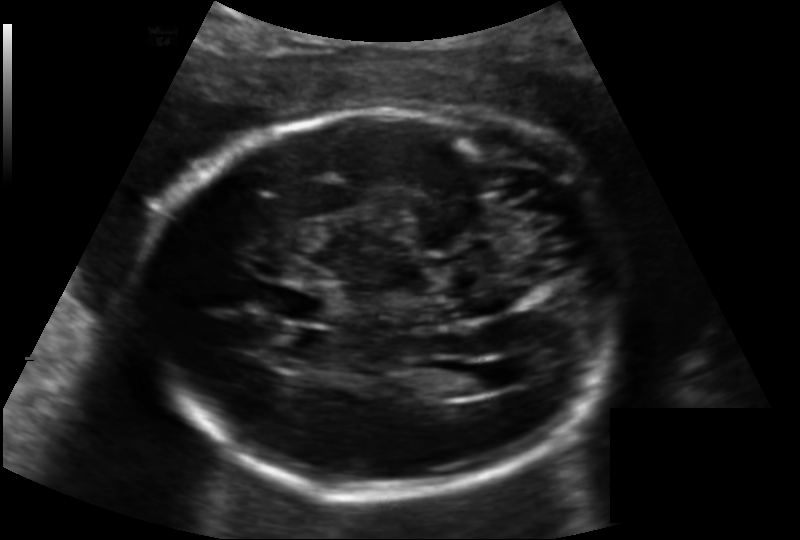
Fetal head ultrasound. Image width: 126.5 mm. Locate the fetal head and, if visible, the cavum septum pellucidum (CSP) and lateral ventricle (LV). Give bounding boxes as [x1,y1,x2,y2].

Head: [143,109,624,493]
CSP: [270,281,335,327]
Lateral ventricle: [436,361,500,399]